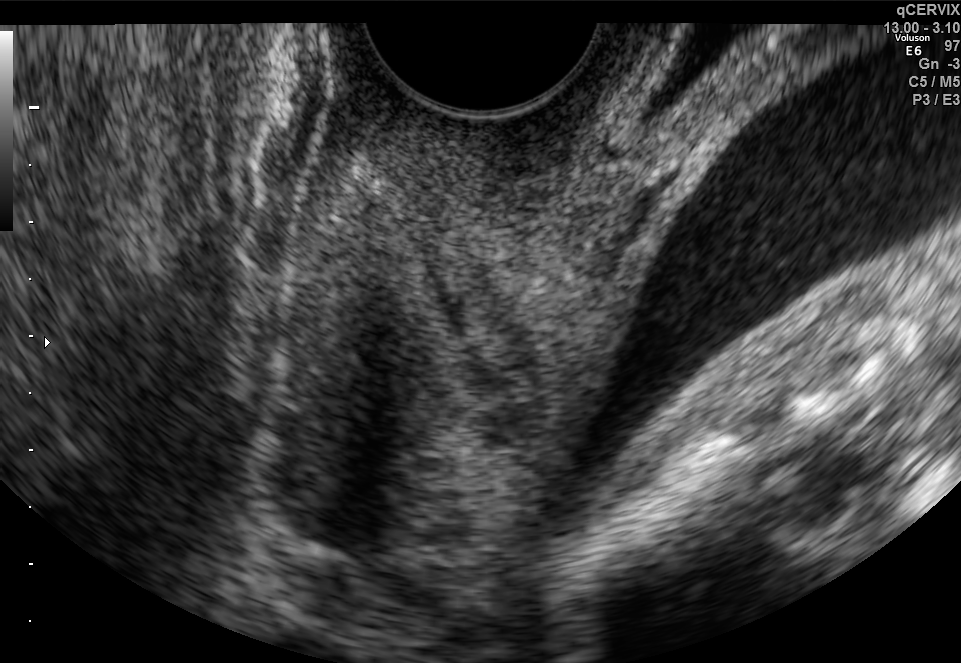
Classify this ultrasound image as one of these — fetal abdomen, fetal brain, fetal femur, fetal thorax, maternal cervix, or other. If it's fetal brain and one of the three standard brain planes (trans-thalamic, trans-cerebellum, trans-ventricular), name which.

Maternal cervix